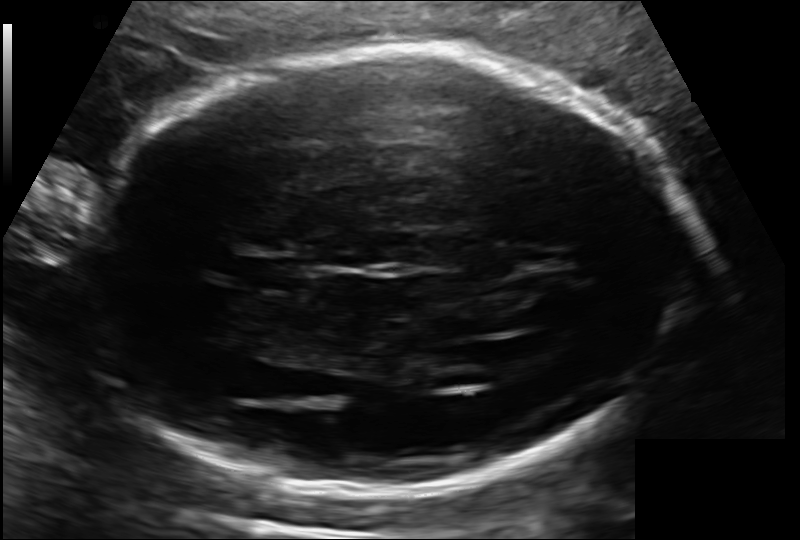
In this fetal head ultrasound, give the bounding box of the cavum septum pellucidum. Image width: 114.4 mm.

[235,252,306,294]